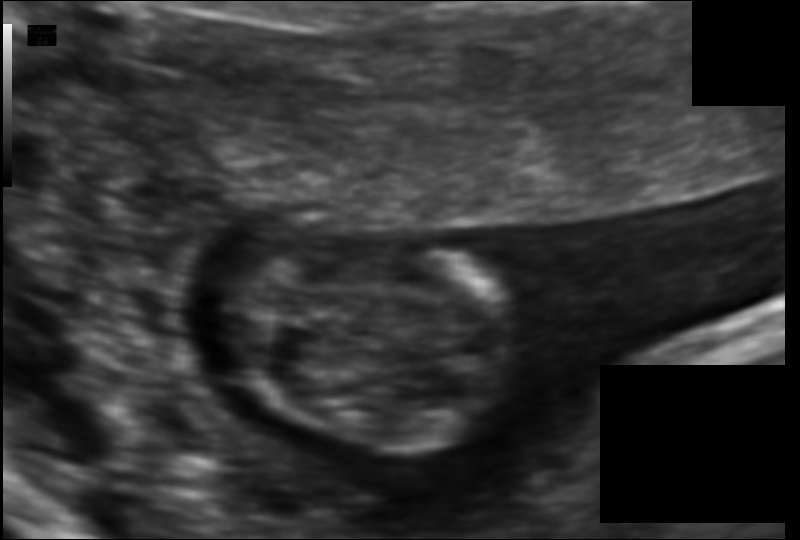
From this fetal ultrasound, estimate the head circumference (image width 62.1 mm).

Head circumference: 62.1 mm.